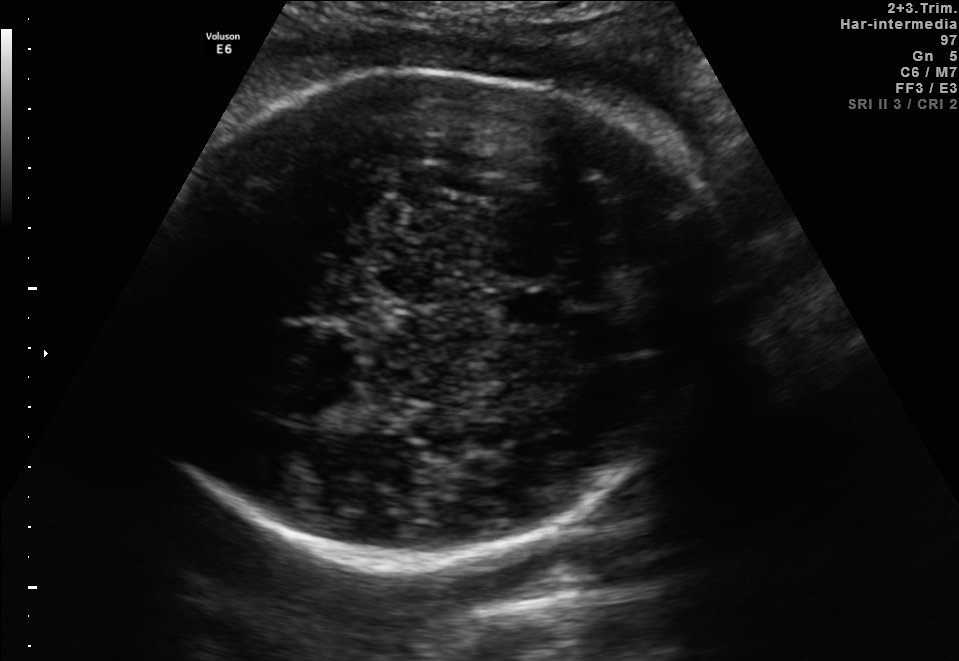
Fetal brain, trans-thalamic plane. Where is the cavum septum pellucidum?

CSP bounding box: [497,286,564,330]